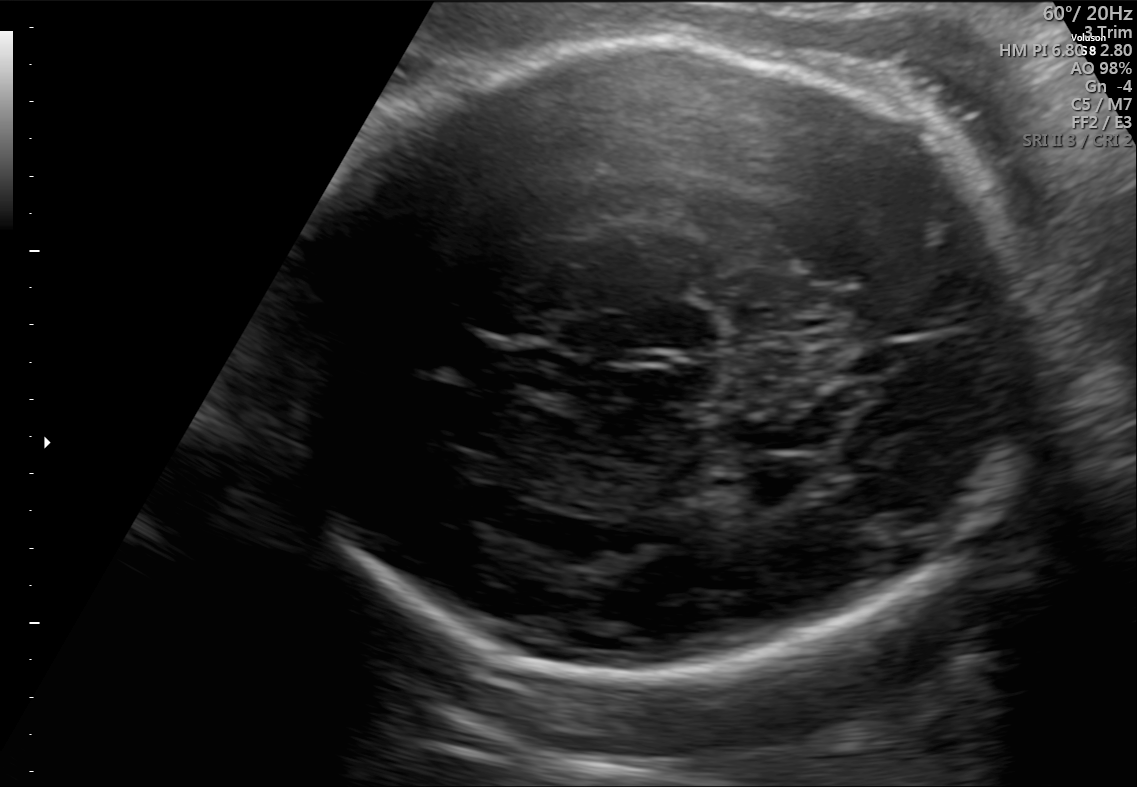
In this fetal brain, trans-thalamic plane, give bounding boxes for the head outline, cavum septum pellucidum (CSP), and lateral ventricle (LV), where visible.

Head: [270,39,1030,676]